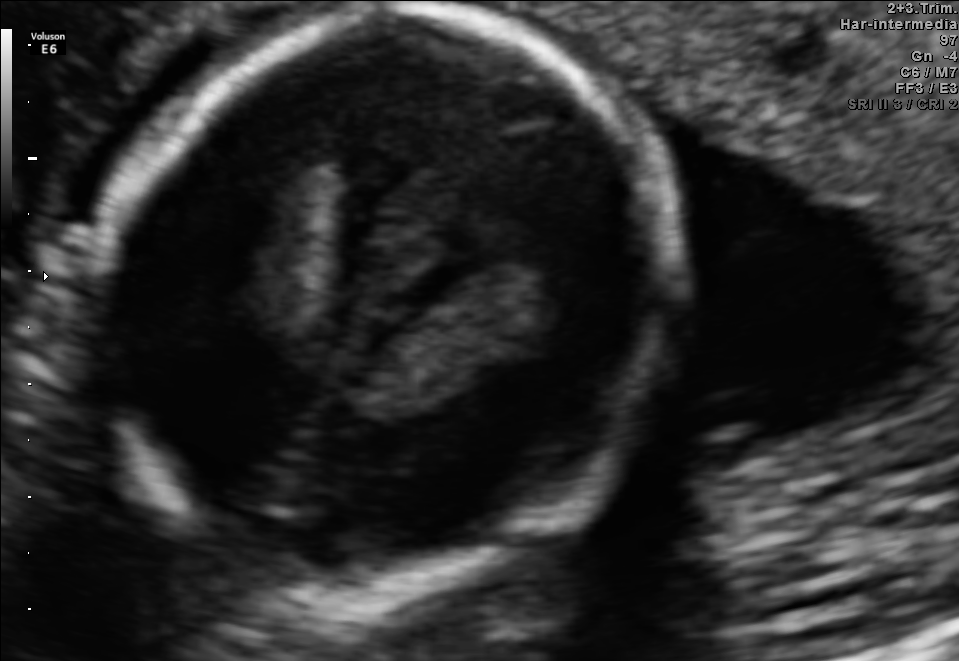
Which standard ultrasound plane is shown: fetal abdomen, fetal brain, fetal femur, fetal thorax, maternal cervix, or other? If it's fetal brain and one of the three standard brain planes (trans-thalamic, trans-cerebellum, trans-ventricular), name which.

Fetal brain